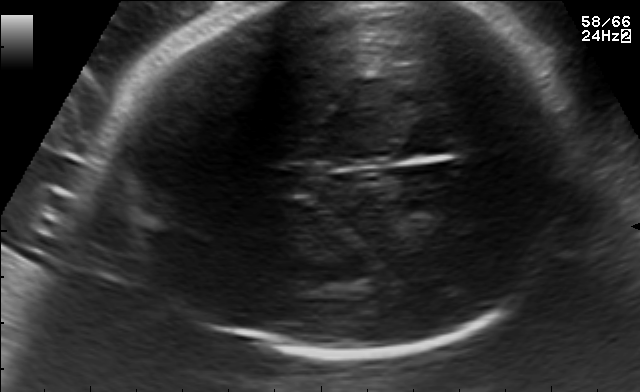
In this fetal brain, trans-thalamic plane, give the bounding box of the fetal head.

[95,3,583,358]